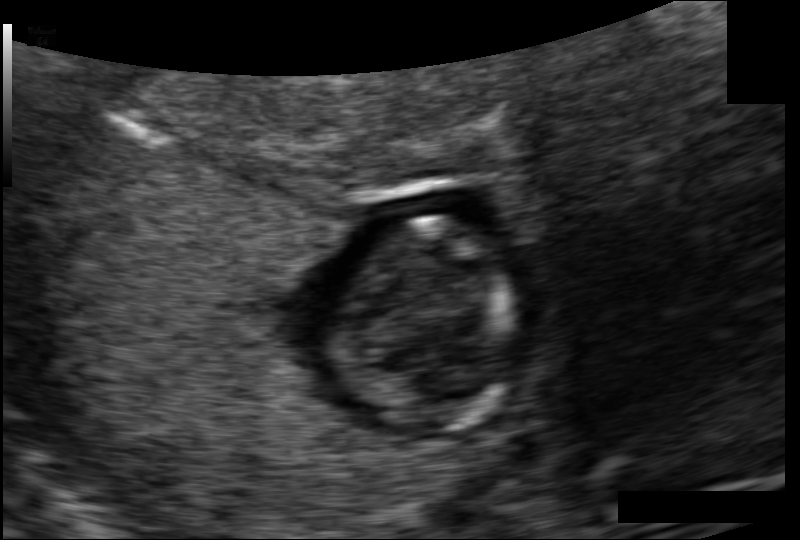
Fetal head ultrasound. Image width: 78.5 mm. Give [x1,y1,x2,y2] bounding boxes for each visible structure among: fetal head, CSP, LV.

Head: [342,219,513,429]